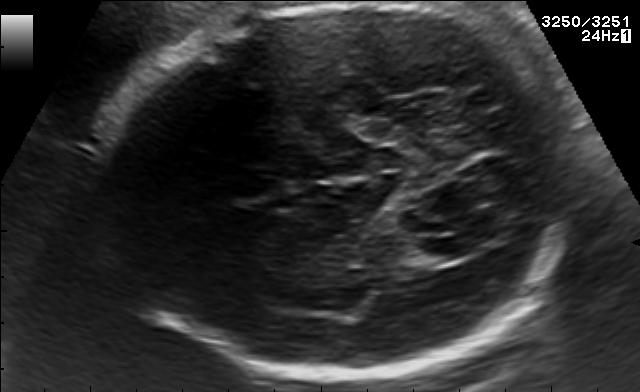
In this fetal brain, trans-thalamic plane, give the bounding box of the lateral ventricle.

[405,226,481,274]